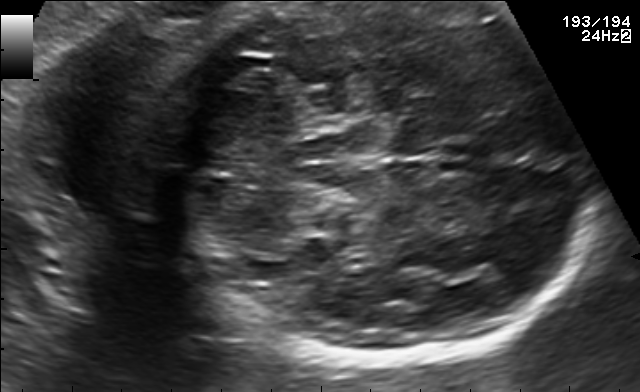
Fetal brain, trans-cerebellum plane. Locate the fetal head and, if visible, the cavum septum pellucidum (CSP) and lateral ventricle (LV). Give bounding boxes as [x1,y1,x2,y2].

Head: [176,2,584,369]